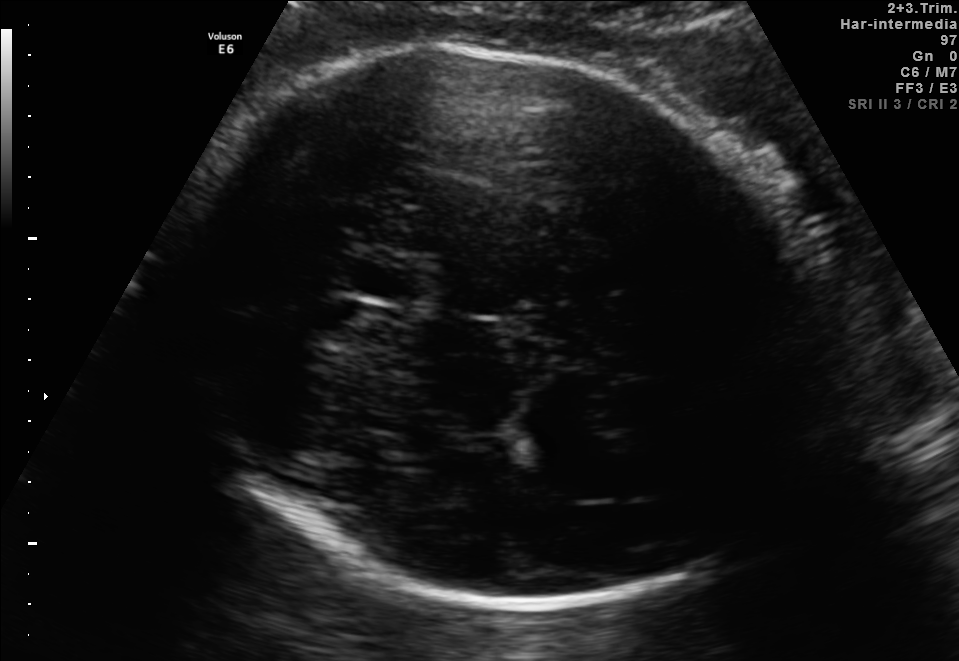
Fetal brain, trans-thalamic plane. Locate the fetal head and, if visible, the cavum septum pellucidum (CSP) and lateral ventricle (LV). Give bounding boxes as [x1,y1,x2,y2].

Head: [179,46,818,609]
CSP: [350,257,417,304]